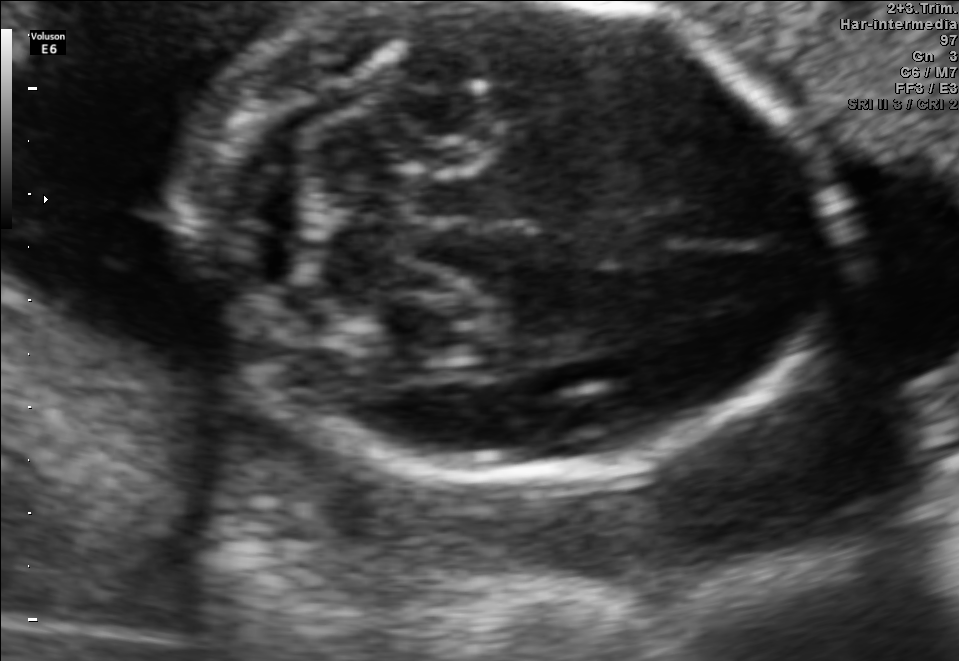
Fetal brain, trans-cerebellum plane. Where is the fetal head?

Head bounding box: [174,4,841,469]